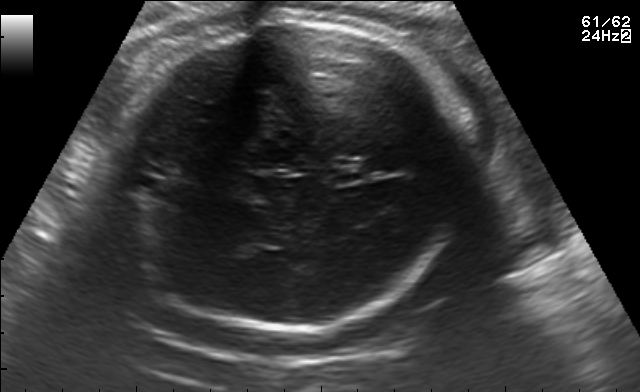
In this fetal brain, trans-thalamic plane, give the bounding box of the fetal head.

[101,21,468,330]